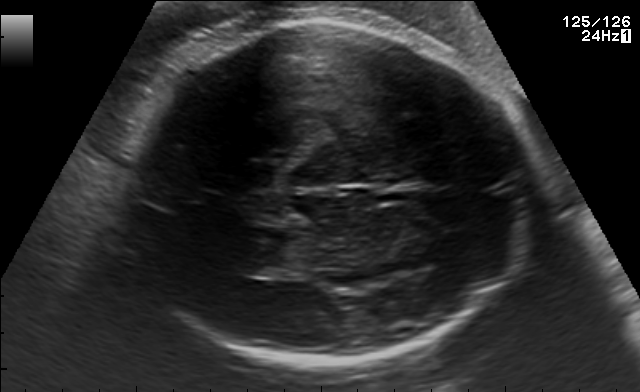
In this fetal brain, trans-thalamic plane, give bounding boxes for the head outline, cavum septum pellucidum (CSP), and lateral ventricle (LV), where visible.

Head: [116,21,532,358]